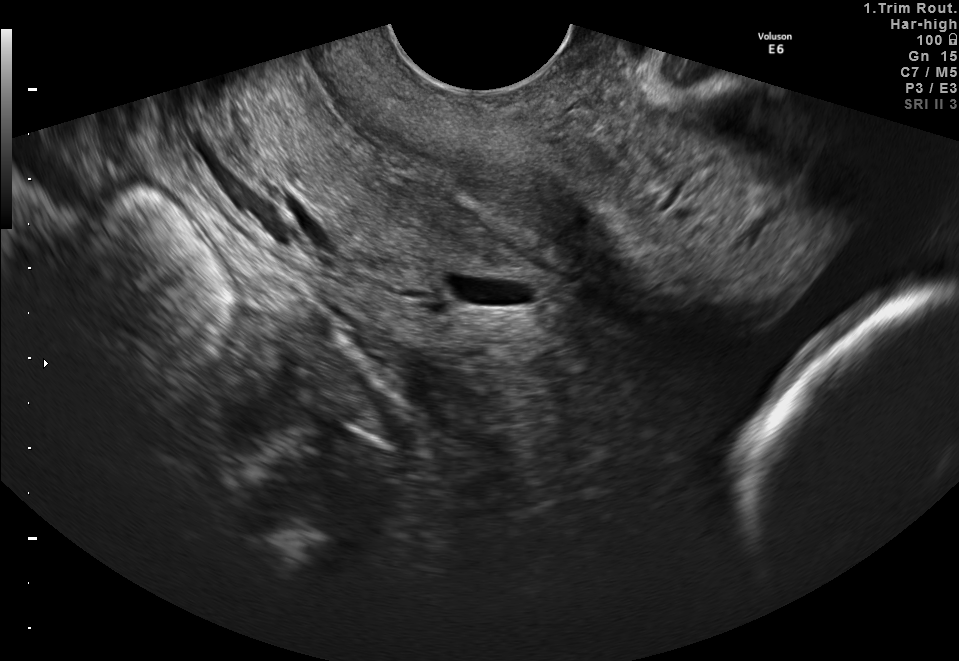
Classify this ultrasound image as one of these — fetal abdomen, fetal brain, fetal femur, fetal thorax, maternal cervix, or other. If it's fetal brain and one of the three standard brain planes (trans-thalamic, trans-cerebellum, trans-ventricular), name which.

Maternal cervix